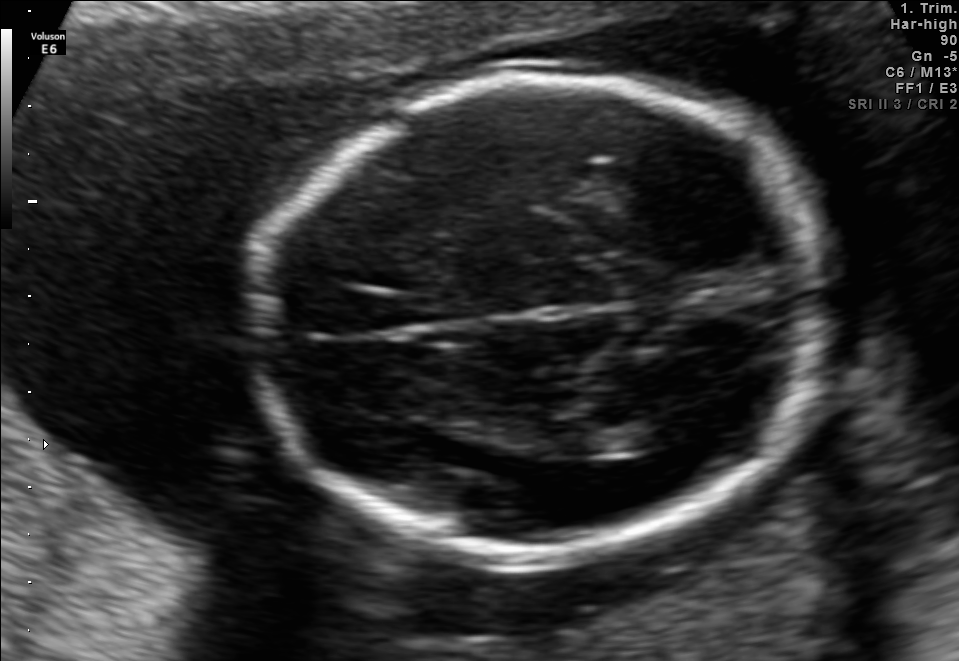
In this fetal brain, trans-thalamic plane, give bounding boxes for the head outline, cavum septum pellucidum (CSP), and lateral ventricle (LV), where visible.

Head: [258,80,825,561]
Lateral ventricle: [625,405,703,456]